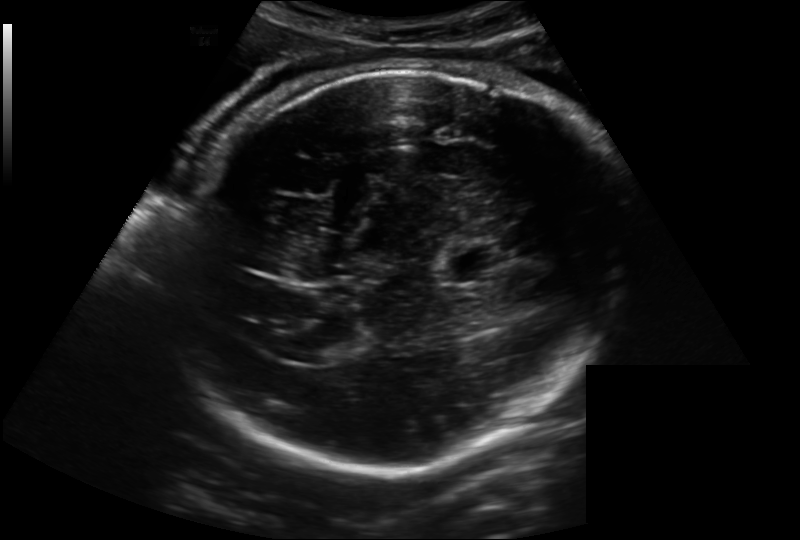
In this fetal head ultrasound, give the bounding box of the fetal head. Image width: 177.2 mm.

[165,69,626,467]